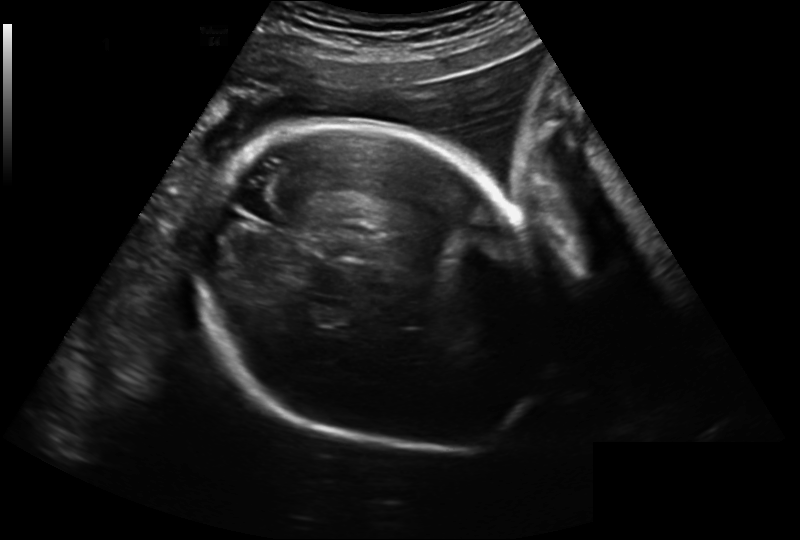
Fetal head ultrasound. Image width: 192.8 mm. Locate the fetal head and, if visible, the cavum septum pellucidum (CSP) and lateral ventricle (LV). Give bounding boxes as [x1,y1,x2,y2].

Head: [199,119,552,453]